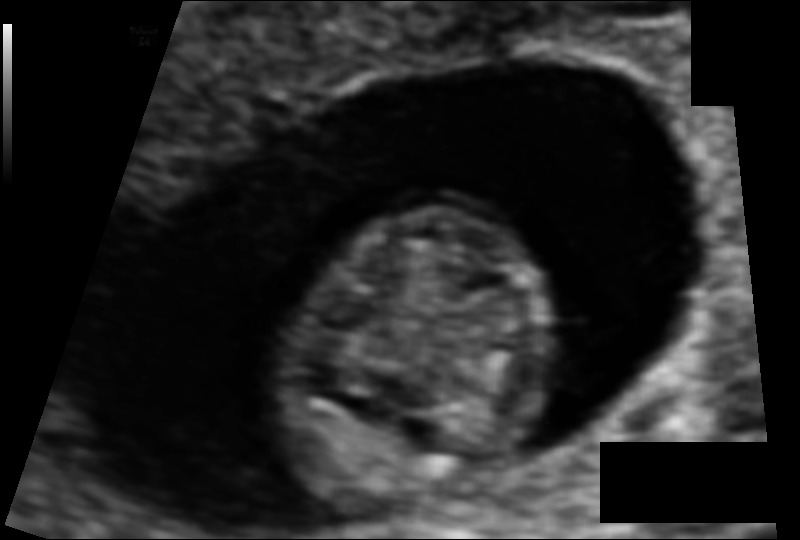
From this fetal ultrasound, estimate the head circumference (image width 58.4 mm).

Head circumference: 67.1 mm.